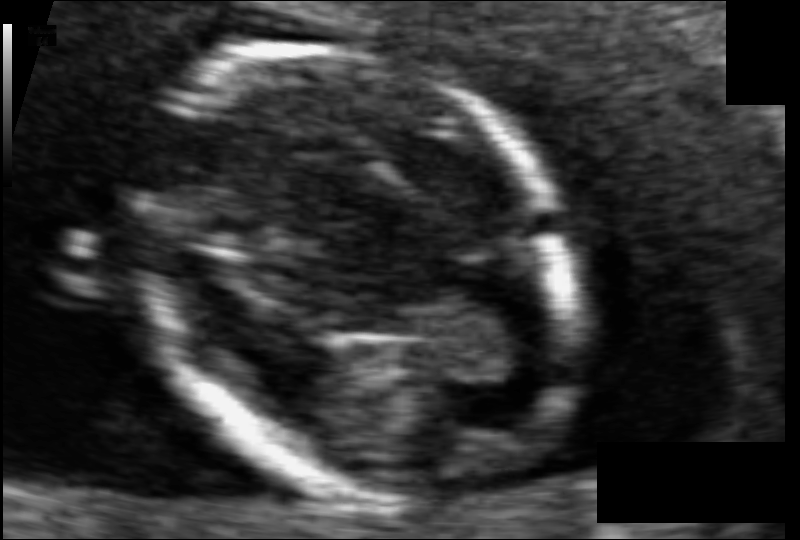
From this fetal ultrasound, estimate the head circumference (image width 48.9 mm).

Head circumference: 88.2 mm.